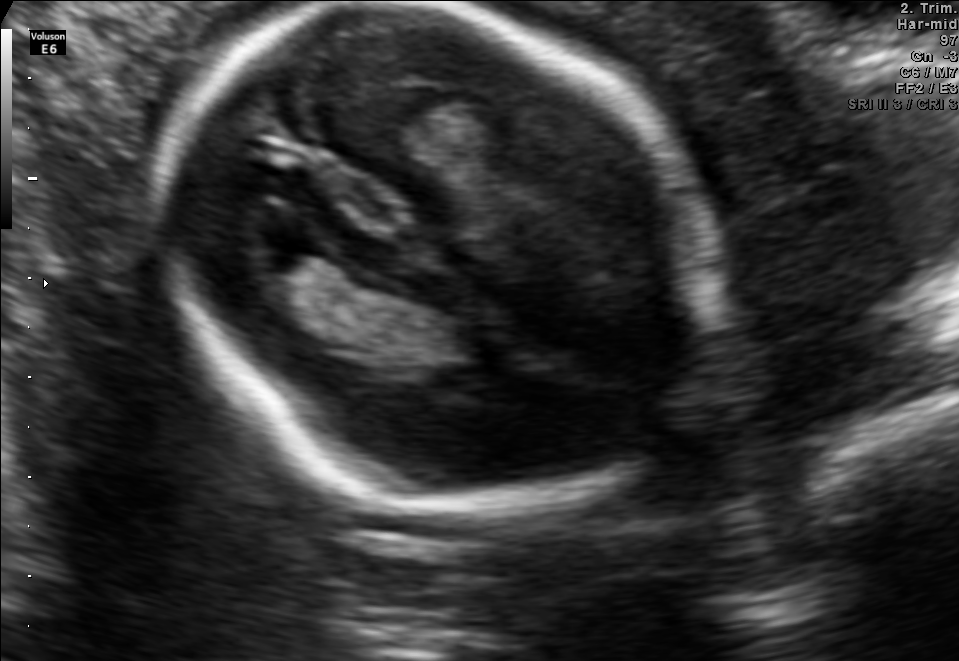
Fetal brain, trans-thalamic plane. Where is the fetal head?

Head bounding box: [159,3,720,502]